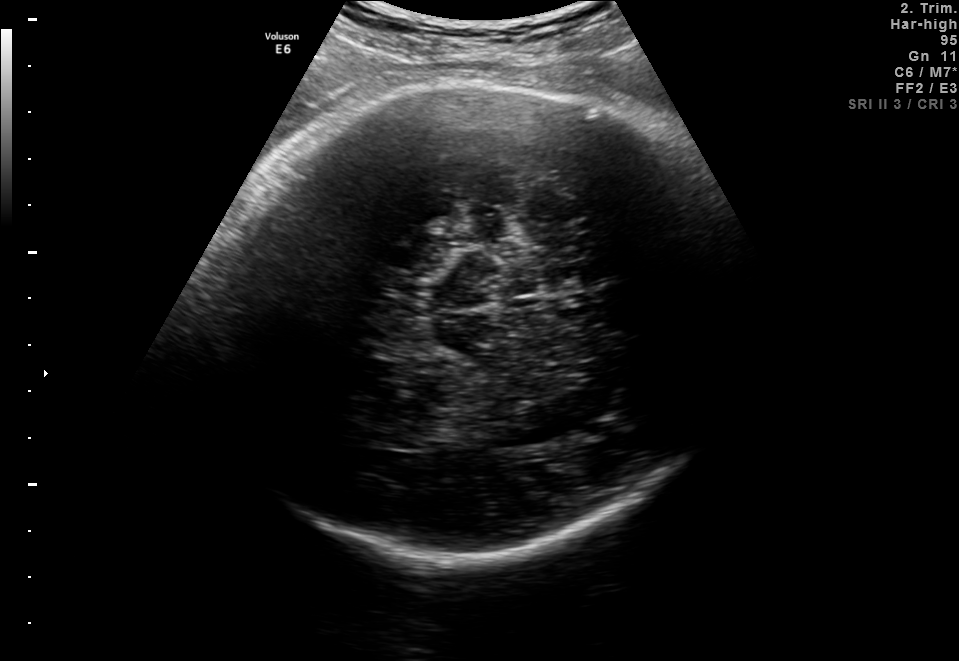
In this fetal brain, trans-thalamic plane, give the bounding box of the fetal head.

[202,83,739,554]